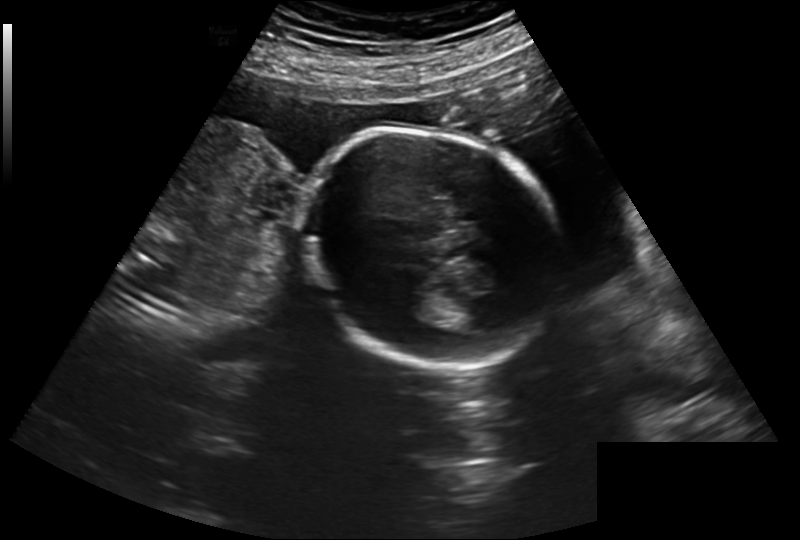
Fetal head ultrasound. Image width: 207.9 mm. Locate the fetal head.

Head: [301,128,557,368]